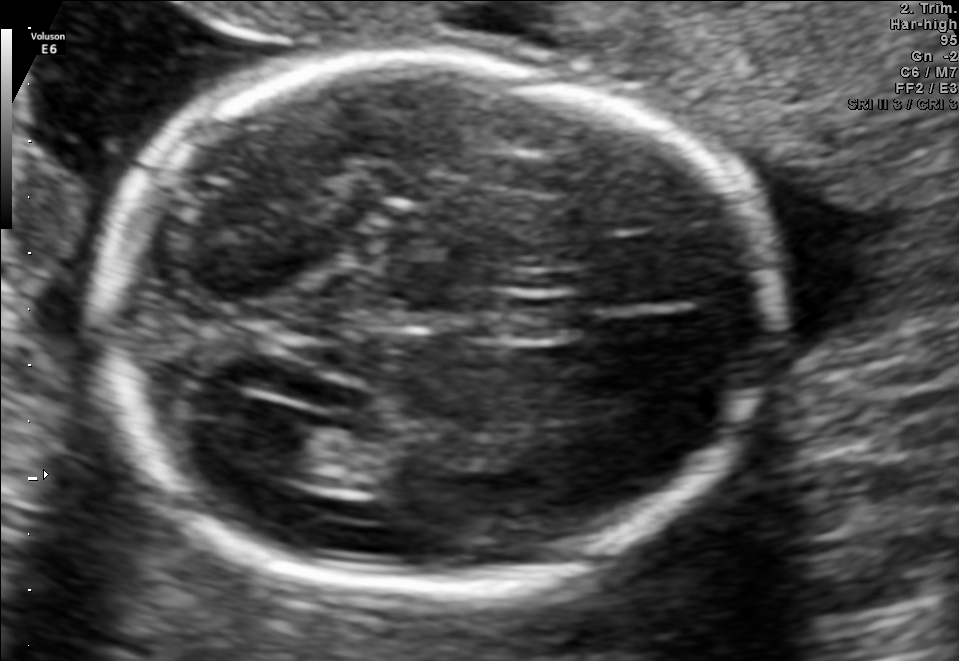
Fetal brain, trans-ventricular plane. Locate the fetal head.

Head: [80,41,797,612]